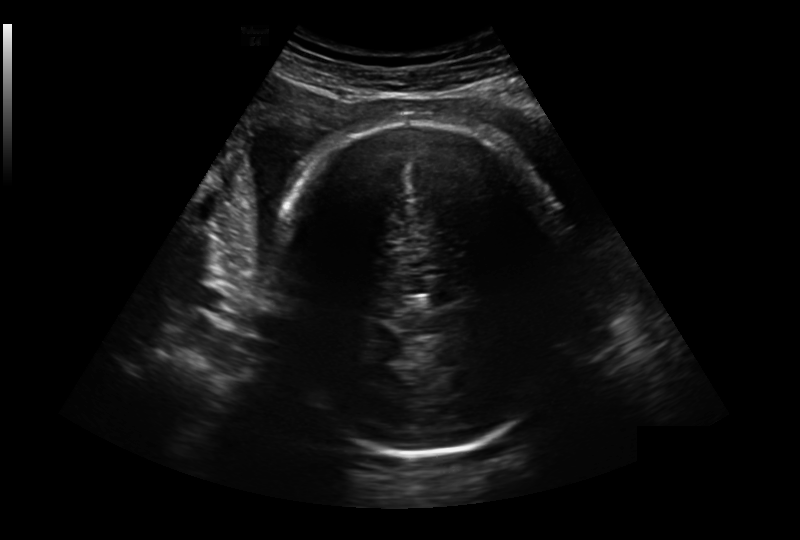
Estimate the fetal head circumference from this 2D ultrasound.

Head circumference: 284.0 mm (image width 225.0 mm).